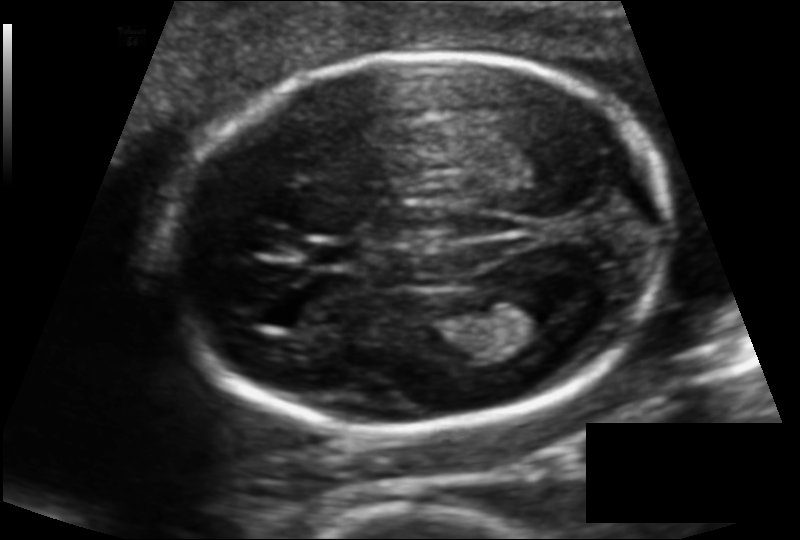
Measure the fetal head circumference shown in this ultrasound image. Image width: 95.8 mm.

Head circumference: 170.8 mm.